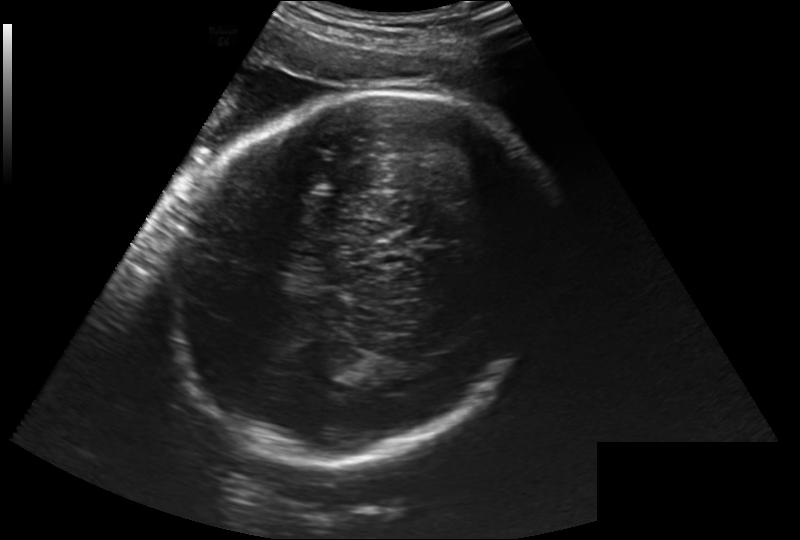
In this fetal head ultrasound, give the bounding box of the fetal head. Image width: 208.2 mm.

[174,88,541,463]